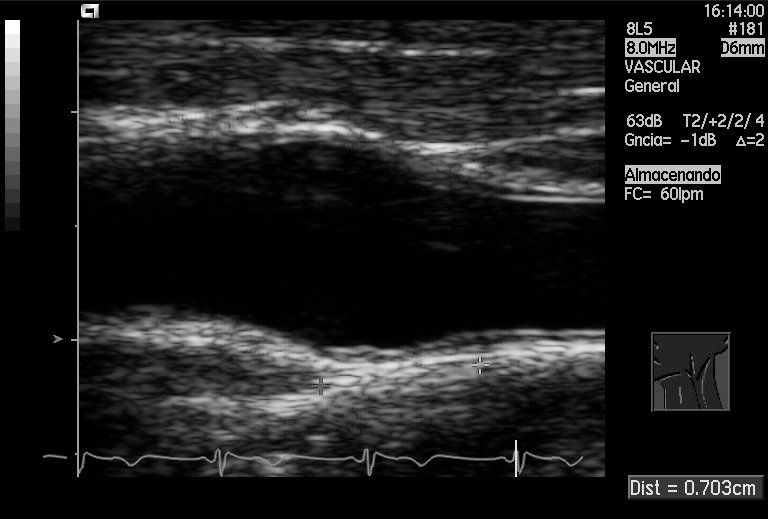
Classify this ultrasound image as one of these — fetal abdomen, fetal brain, fetal femur, fetal thorax, maternal cervix, or other. If it's fetal brain and one of the three standard brain planes (trans-thalamic, trans-cerebellum, trans-ventricular), name which.

Other